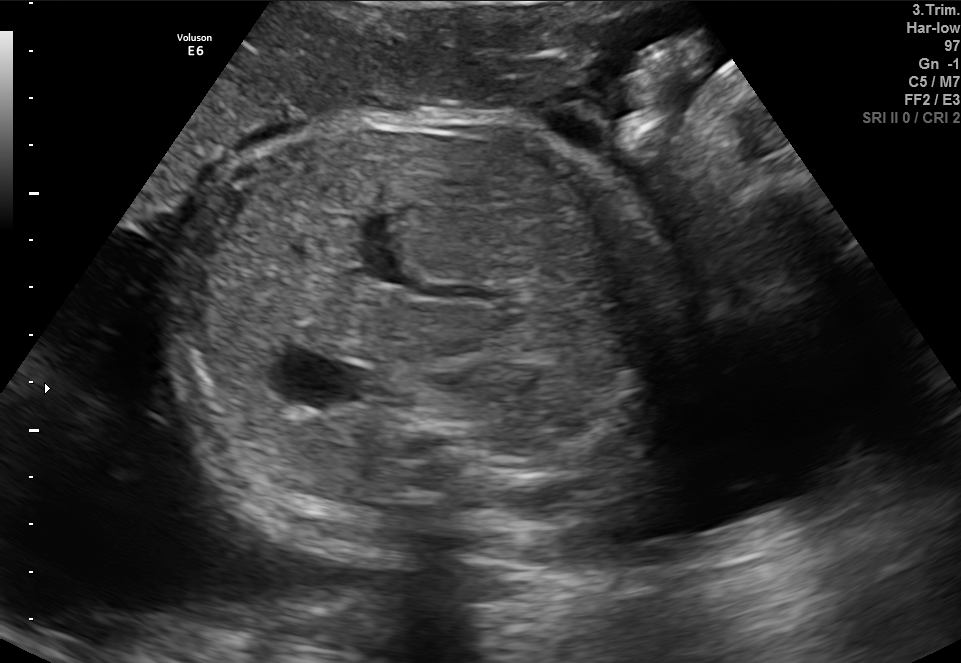
Which standard ultrasound plane is shown: fetal abdomen, fetal brain, fetal femur, fetal thorax, maternal cervix, or other? If it's fetal brain and one of the three standard brain planes (trans-thalamic, trans-cerebellum, trans-ventricular), name which.

Fetal abdomen